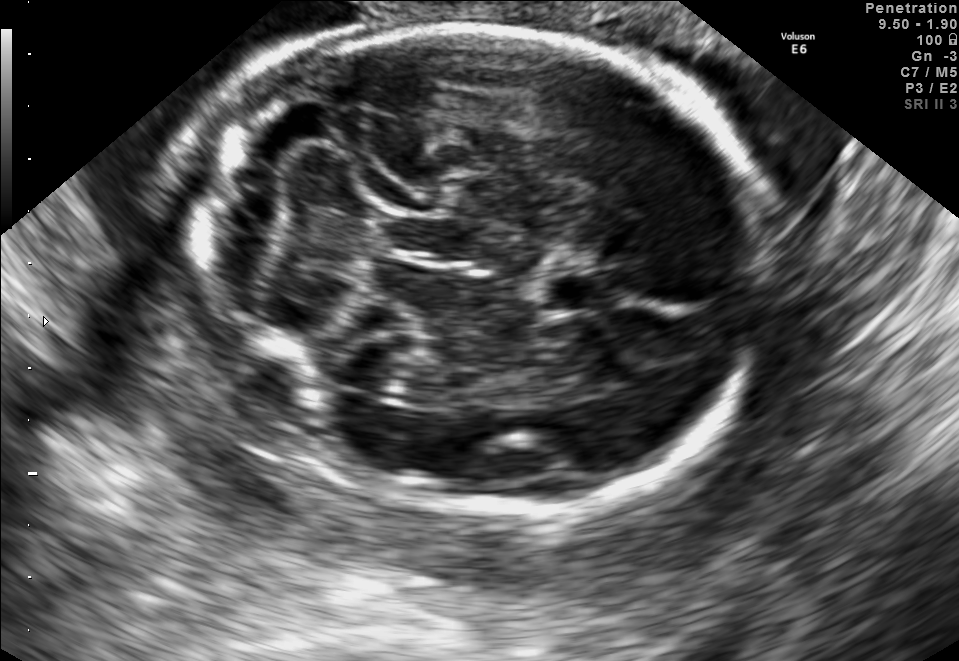
This is a 2D ultrasound frame. Does it show fetal abdomen, fetal brain, fetal femur, fetal thorax, maternal cervix, or other? If it's fetal brain and one of the three standard brain planes (trans-thalamic, trans-cerebellum, trans-ventricular), name which.

Fetal brain (trans-cerebellum plane)